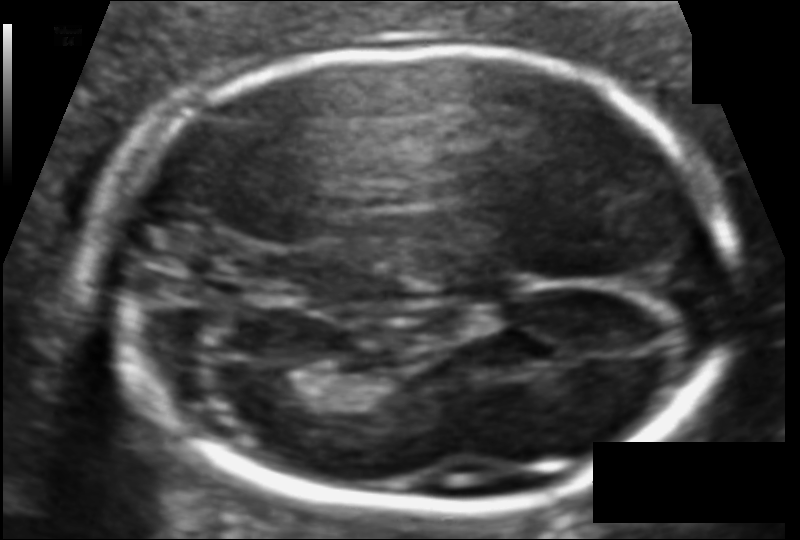
Fetal head ultrasound. Image width: 76.5 mm. Where is the lateral ventricle?

Lateral ventricle bounding box: [260,365,324,410]